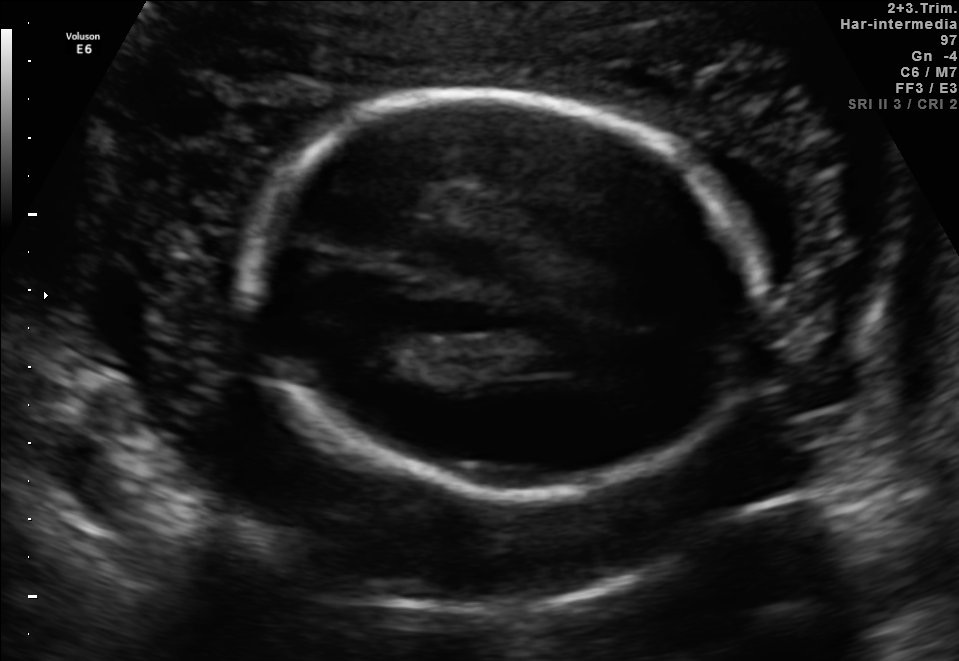
Fetal brain, trans-thalamic plane. Give [x1,y1,x2,y2] bounding boxes for each visible structure among: fetal head, CSP, LV.

Head: [250,98,765,499]